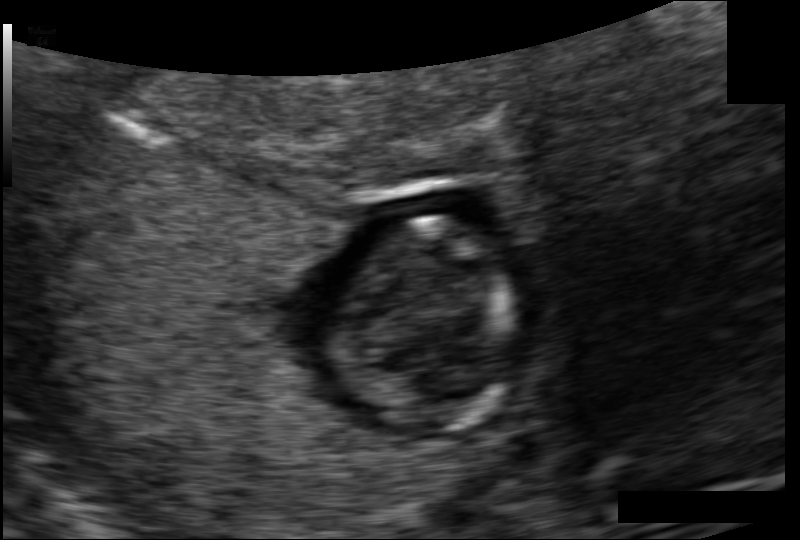
From this fetal ultrasound, estimate the head circumference (image width 78.5 mm).

Head circumference: 65.4 mm.